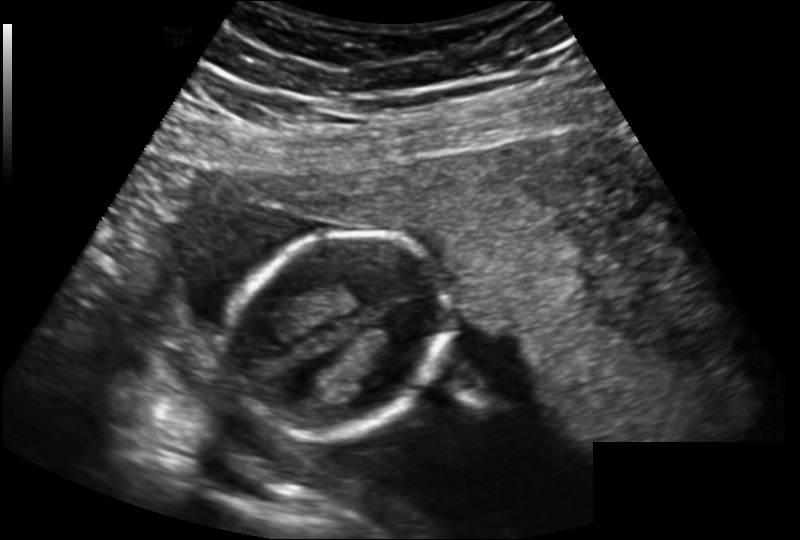
Measure the fetal head circumference shown in this ultrasound image. Image width: 146.2 mm.

Head circumference: 125.2 mm.